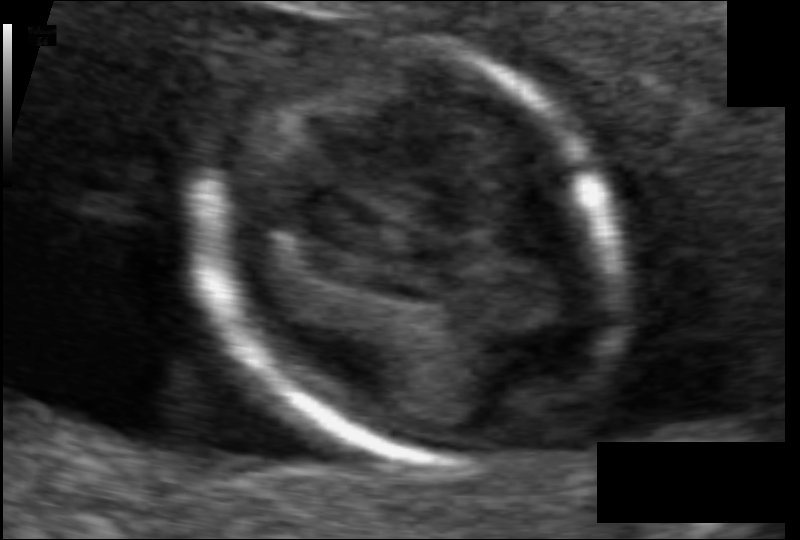
Fetal head ultrasound. Image width: 48.9 mm. Give [x1,y1,x2,y2] bounding boxes for each visible structure among: fetal head, CSP, LV.

Head: [215,36,620,465]